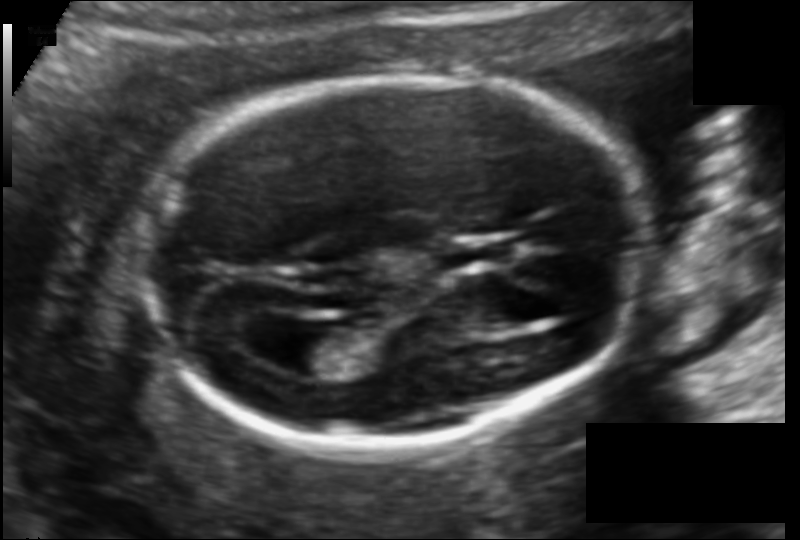
In this fetal head ultrasound, give bounding boxes for the head outline, cavum septum pellucidum (CSP), and lateral ventricle (LV), where visible. Image width: 91.5 mm.

Head: [141,77,646,447]
CSP: [441,237,507,273]
Lateral ventricle: [257,323,335,379]